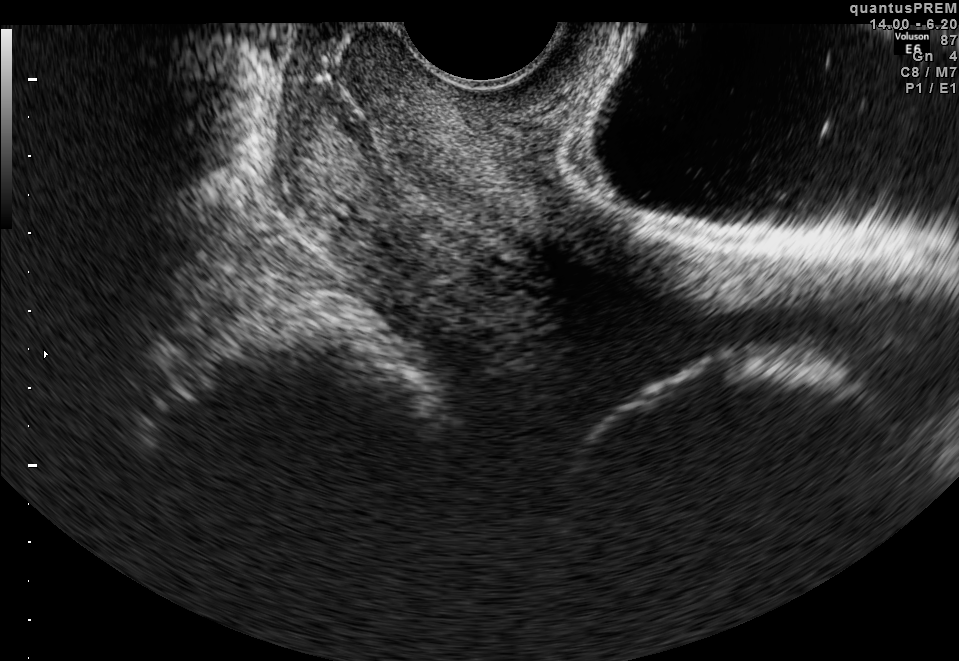
This is a 2D ultrasound frame. Does it show fetal abdomen, fetal brain, fetal femur, fetal thorax, maternal cervix, or other? If it's fetal brain and one of the three standard brain planes (trans-thalamic, trans-cerebellum, trans-ventricular), name which.

Maternal cervix